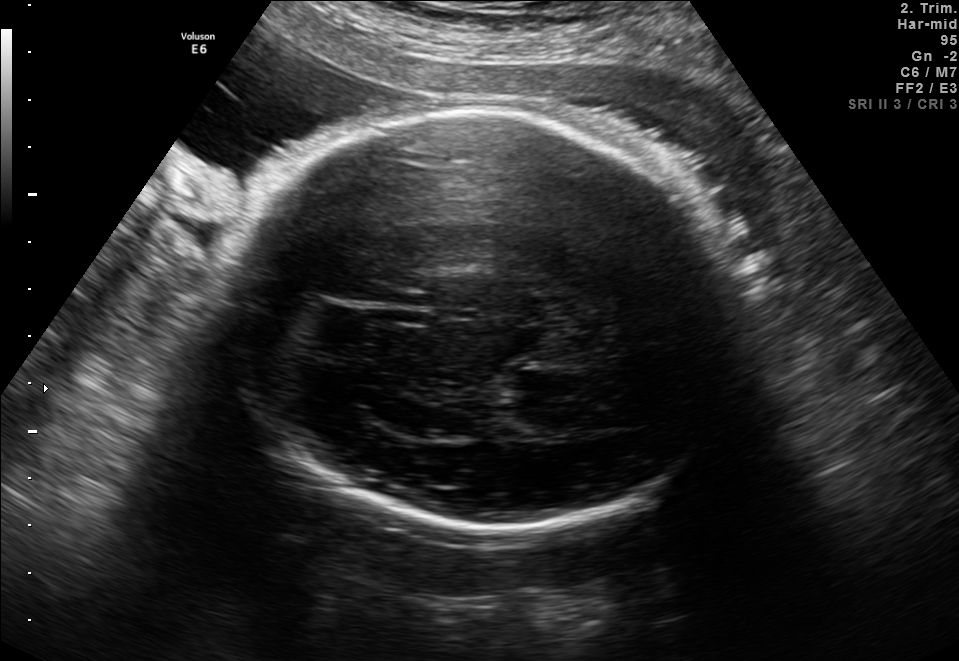
In this fetal brain, trans-thalamic plane, give the bounding box of the lateral ventricle.

[506,391,595,434]